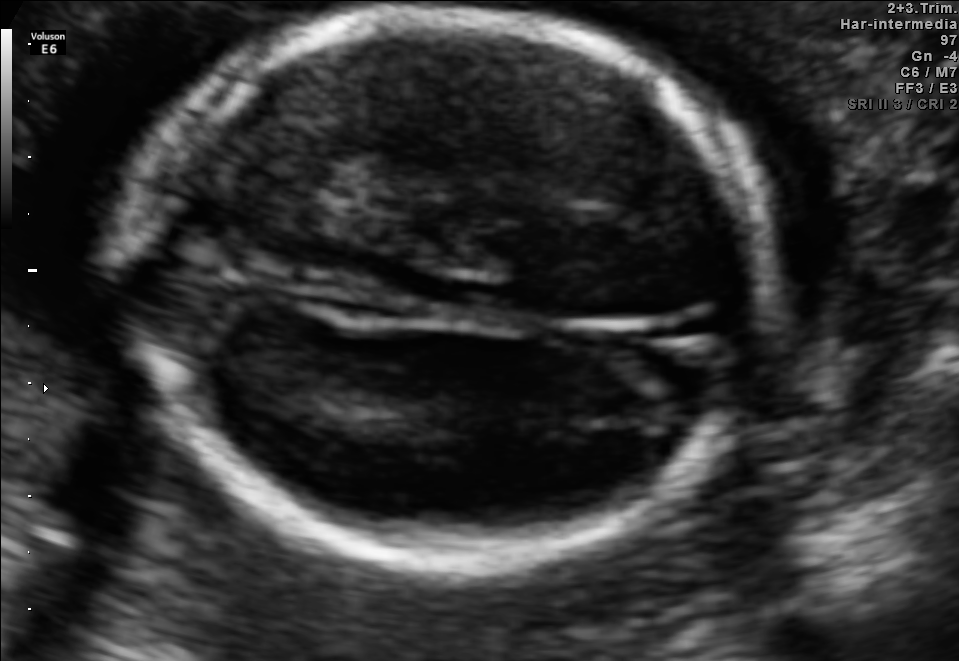
In this fetal brain, trans-thalamic plane, give bounding boxes for the head outline, cavum septum pellucidum (CSP), and lateral ventricle (LV), where visible.

Head: [130,16,763,555]